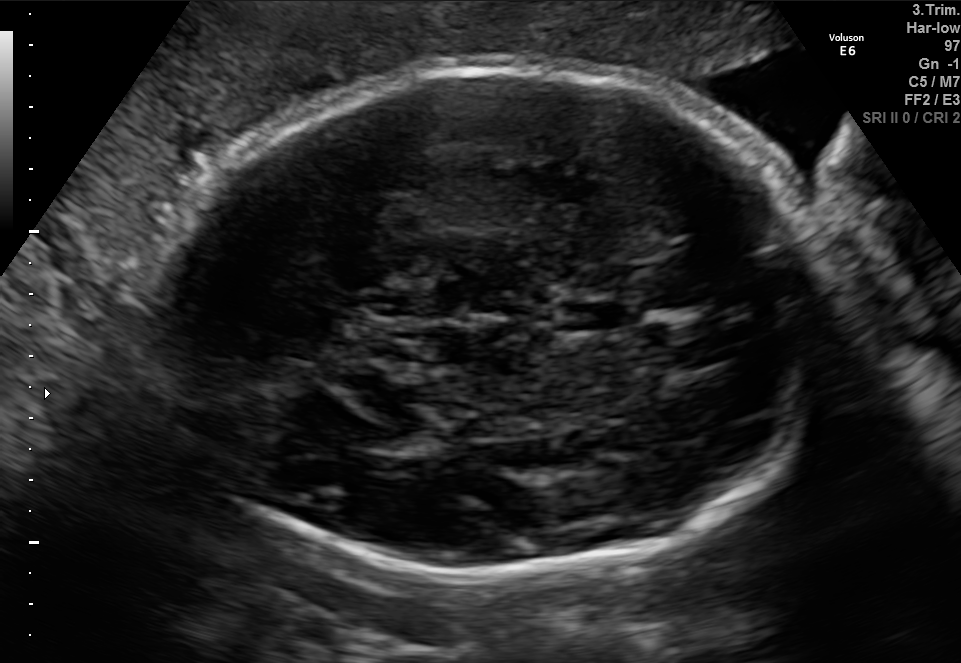
Fetal brain, trans-thalamic plane. Where is the fetal head?

Head bounding box: [154,60,827,575]